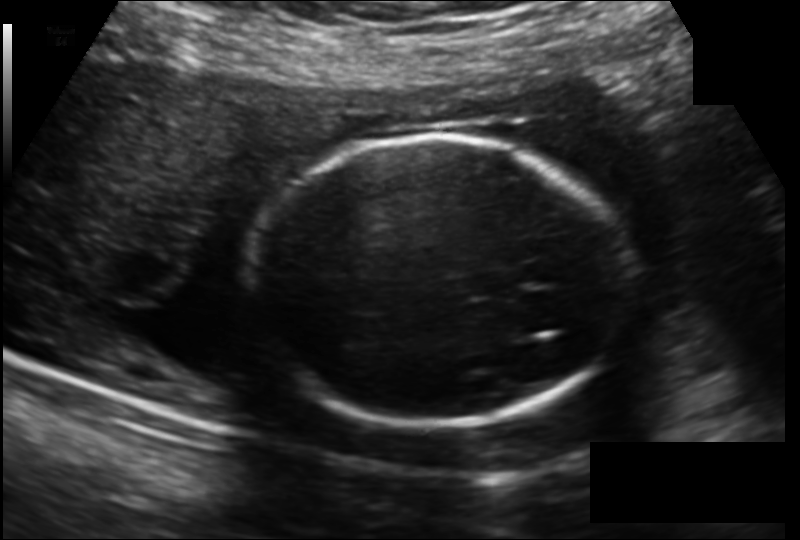
Fetal head ultrasound. Image width: 132.5 mm. Locate the fetal head and, if visible, the cavum septum pellucidum (CSP) and lateral ventricle (LV). Give bounding boxes as [x1,y1,x2,y2].

Head: [251,140,624,426]